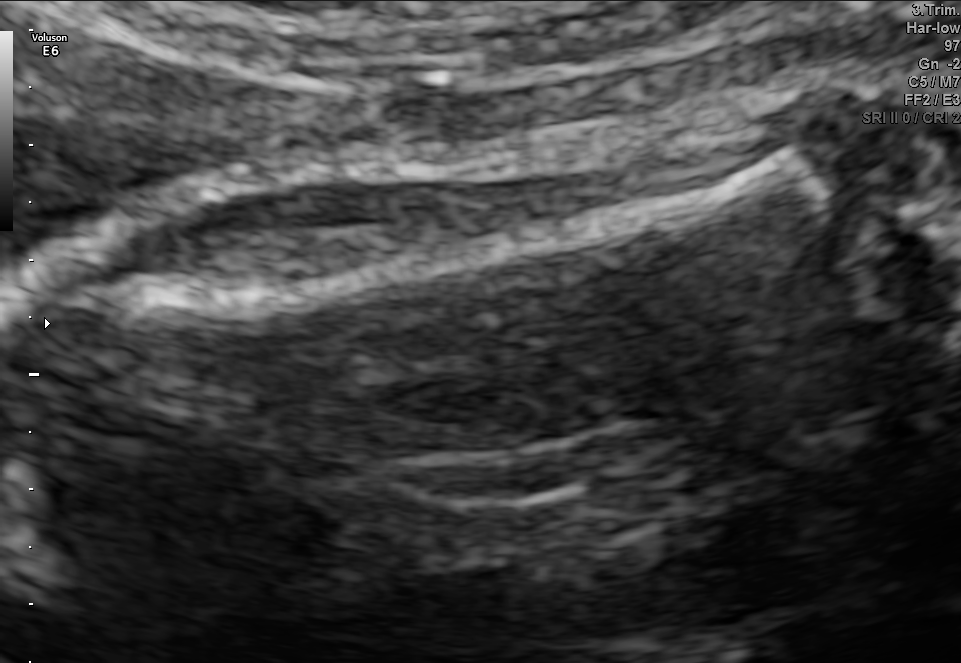
Which standard ultrasound plane is shown: fetal abdomen, fetal brain, fetal femur, fetal thorax, maternal cervix, or other? If it's fetal brain and one of the three standard brain planes (trans-thalamic, trans-cerebellum, trans-ventricular), name which.

Fetal femur